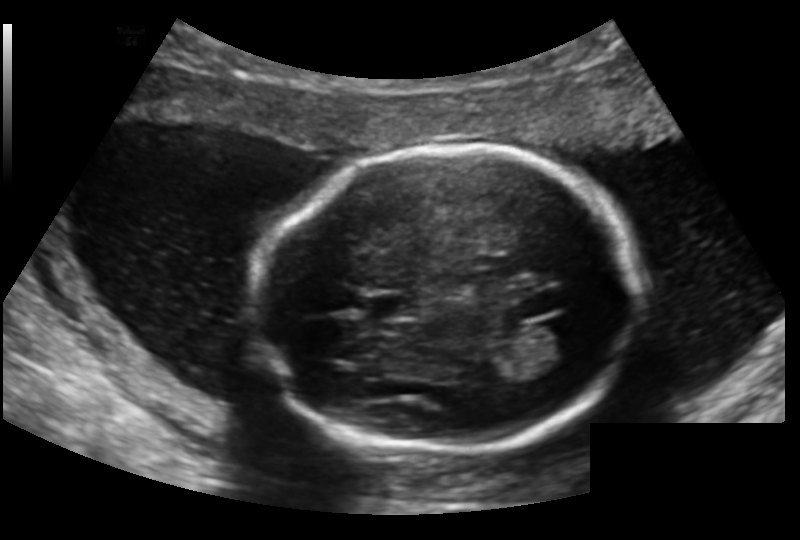
Fetal head ultrasound. Image width: 127.4 mm. Locate the lateral ventricle.

Lateral ventricle: [531,313,595,366]